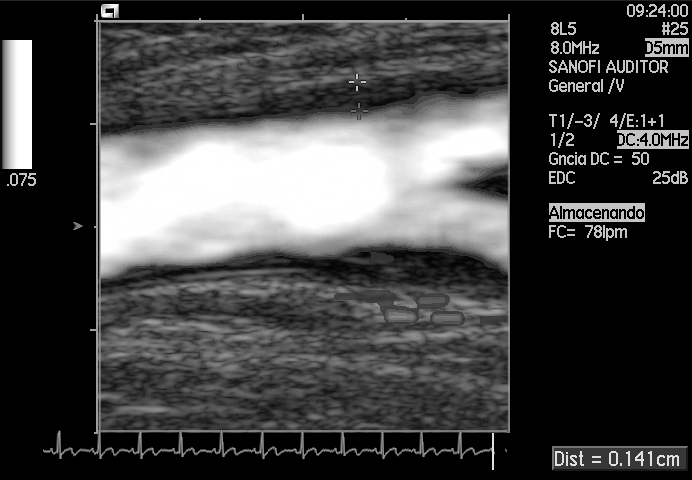
Identify the standard plane in this ultrasound image: fetal abdomen, fetal brain, fetal femur, fetal thorax, maternal cervix, or other. If it's fetal brain and one of the three standard brain planes (trans-thalamic, trans-cerebellum, trans-ventricular), name which.

Other